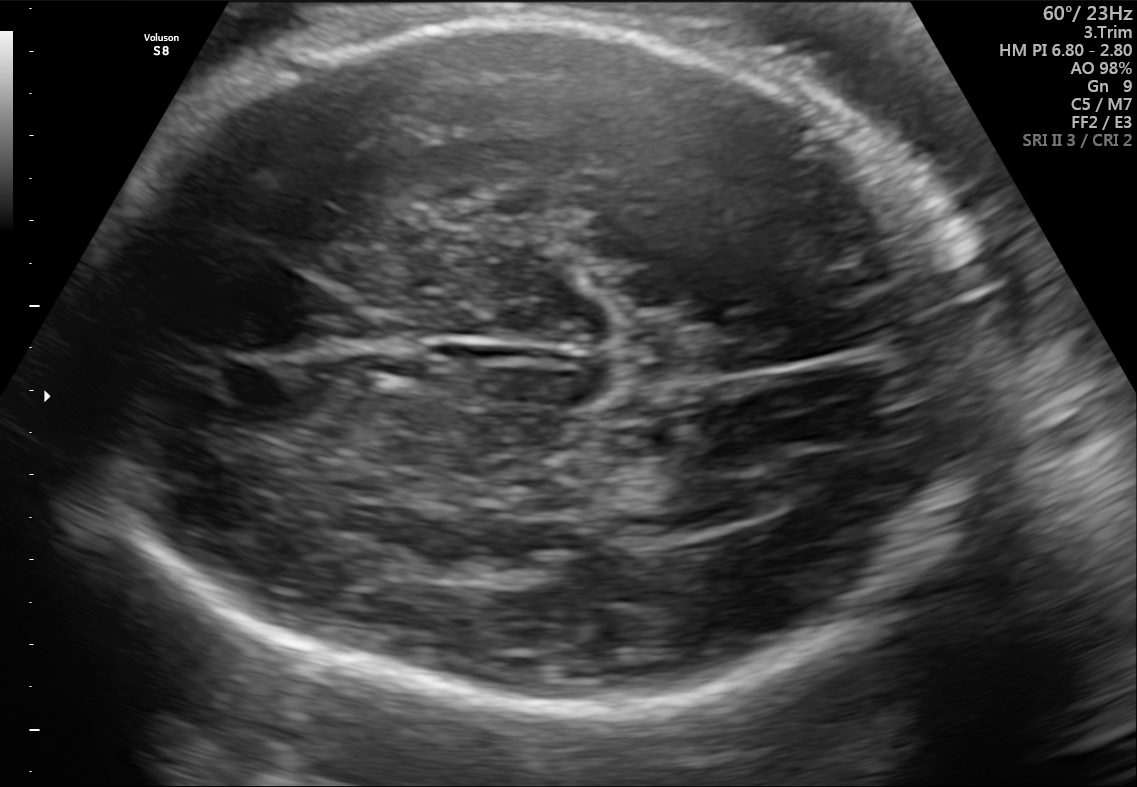
Fetal brain, trans-thalamic plane. Where is the fetal head?

Head bounding box: [87,23,977,712]